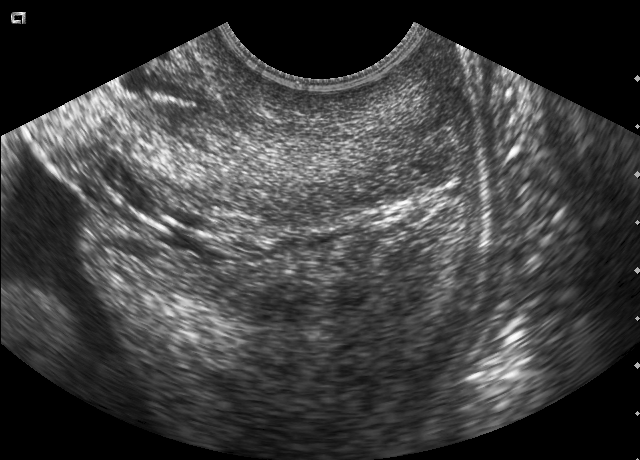
This is a 2D ultrasound frame. Does it show fetal abdomen, fetal brain, fetal femur, fetal thorax, maternal cervix, or other? If it's fetal brain and one of the three standard brain planes (trans-thalamic, trans-cerebellum, trans-ventricular), name which.

Maternal cervix